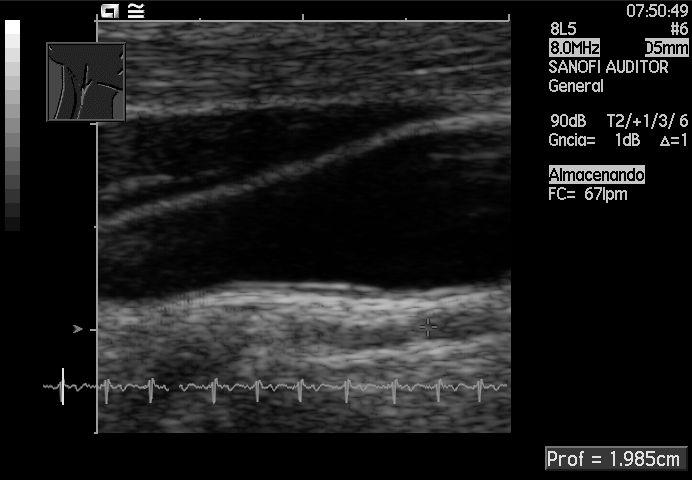
Identify the standard plane in this ultrasound image: fetal abdomen, fetal brain, fetal femur, fetal thorax, maternal cervix, or other. If it's fetal brain and one of the three standard brain planes (trans-thalamic, trans-cerebellum, trans-ventricular), name which.

Other